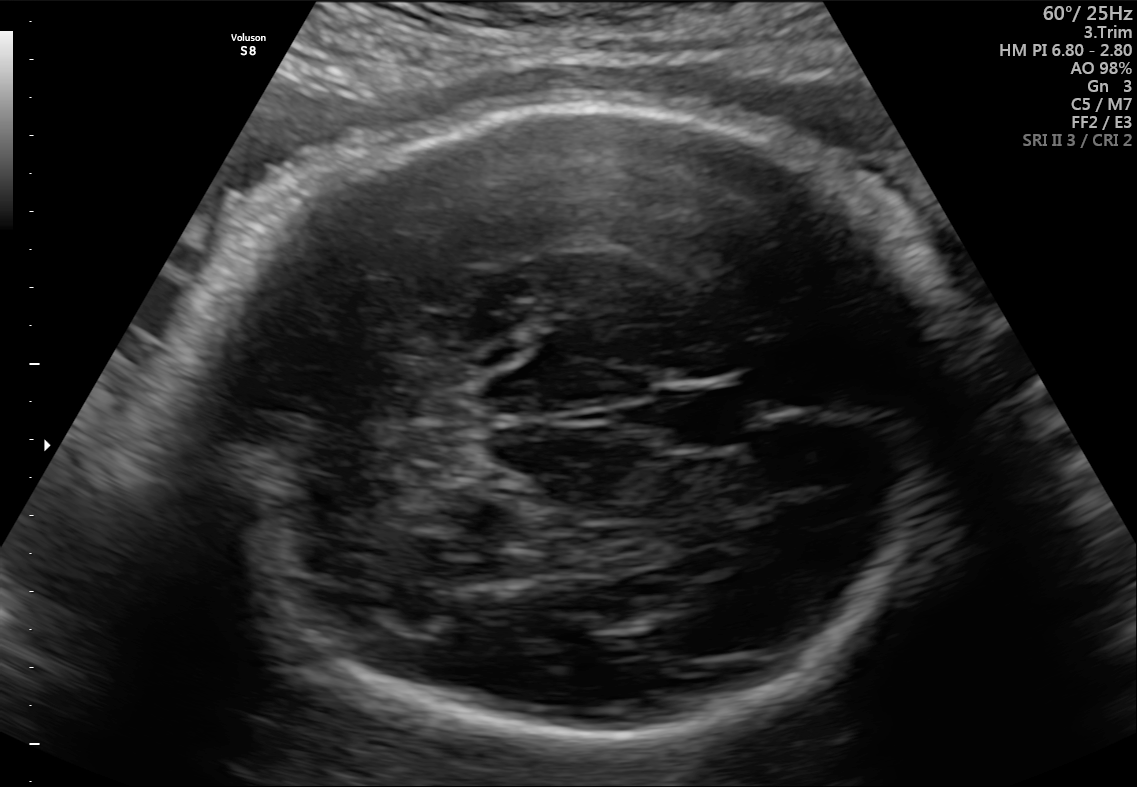
In this fetal brain, trans-cerebellum plane, give the bounding box of the cavum septum pellucidum.

[656,378,752,459]